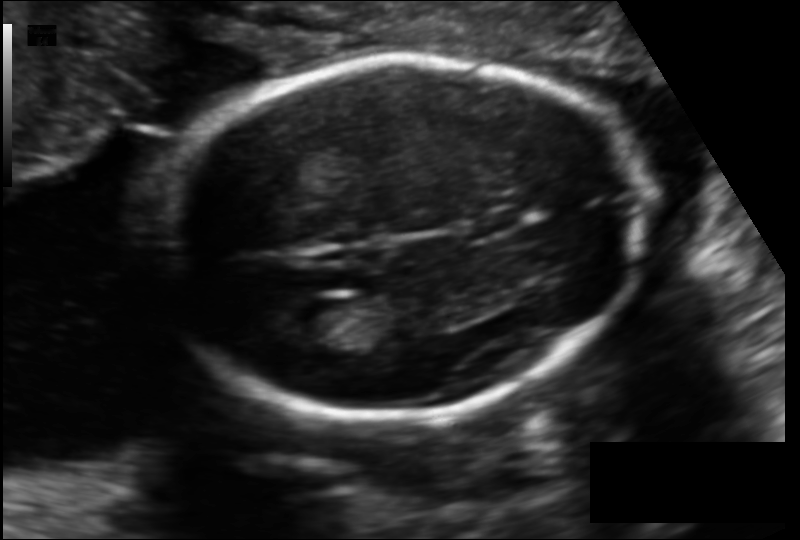
What is the fetal head circumference? Image width is 102.8 mm.

176.3 mm